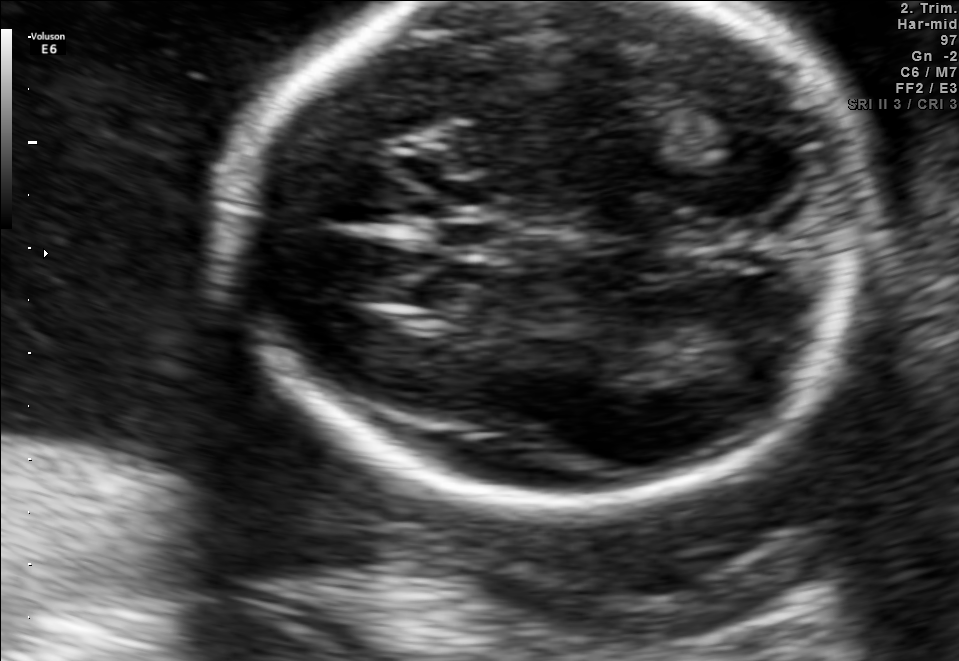
Fetal brain, trans-thalamic plane. Where is the fetal head?

Head bounding box: [222,2,867,503]